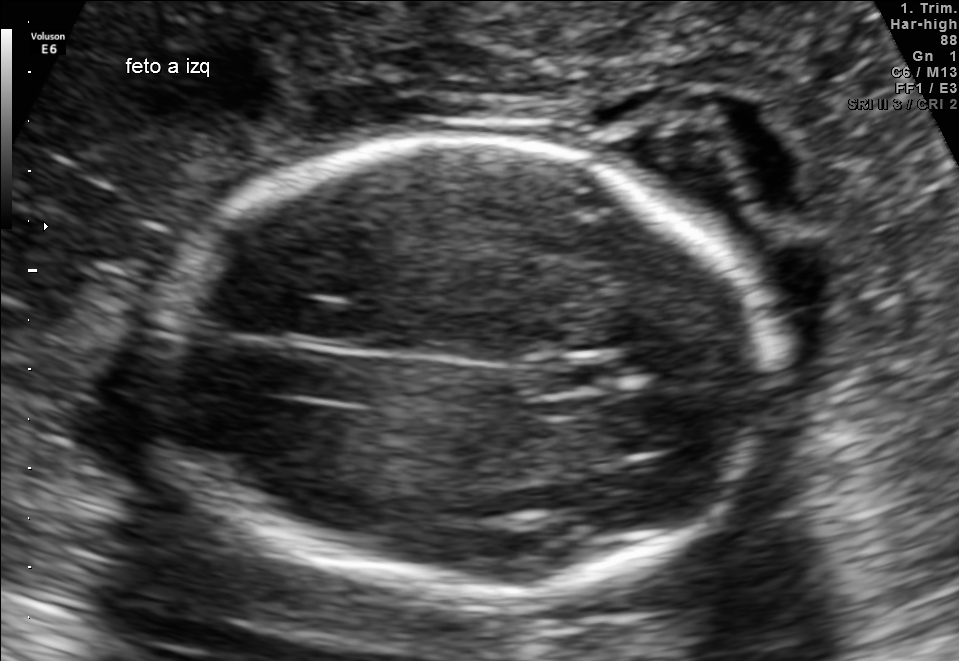
In this fetal brain, trans-thalamic plane, give the bounding box of the fetal head.

[151,140,776,593]